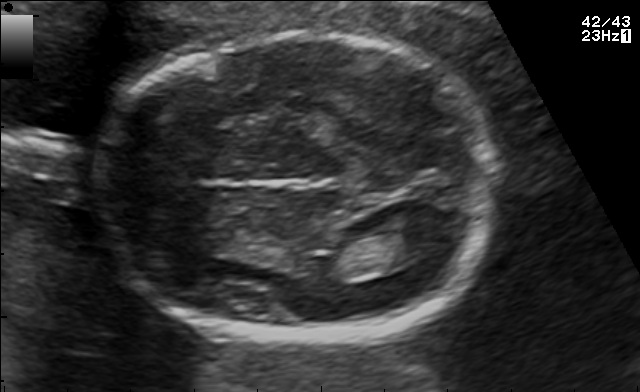
Fetal brain, trans-thalamic plane. Give [x1,y1,x2,y2] bounding boxes for each visible structure among: fetal head, CSP, LV.

Head: [98,35,497,339]
Lateral ventricle: [363,222,437,273]